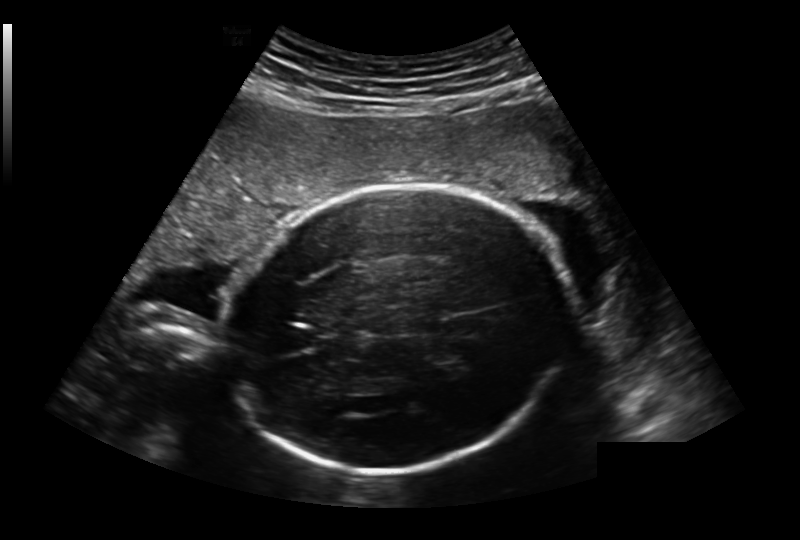
Fetal head ultrasound. Image width: 188.6 mm. Locate the fetal head and, if visible, the cavum septum pellucidum (CSP) and lateral ventricle (LV). Give bounding boxes as [x1,y1,x2,y2].

Head: [227,184,571,472]